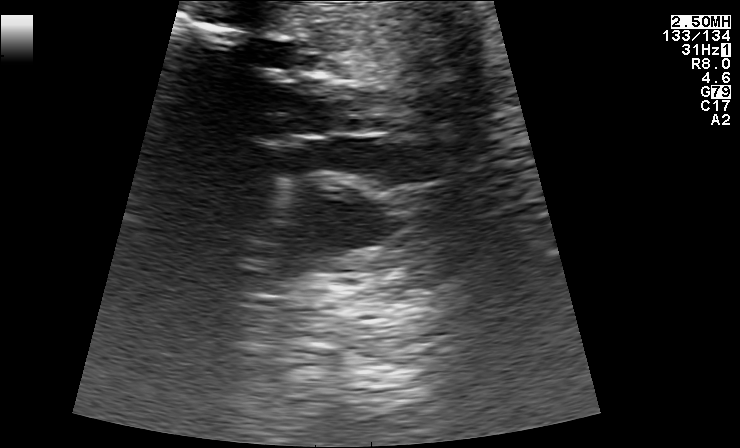
Which standard ultrasound plane is shown: fetal abdomen, fetal brain, fetal femur, fetal thorax, maternal cervix, or other? If it's fetal brain and one of the three standard brain planes (trans-thalamic, trans-cerebellum, trans-ventricular), name which.

Other